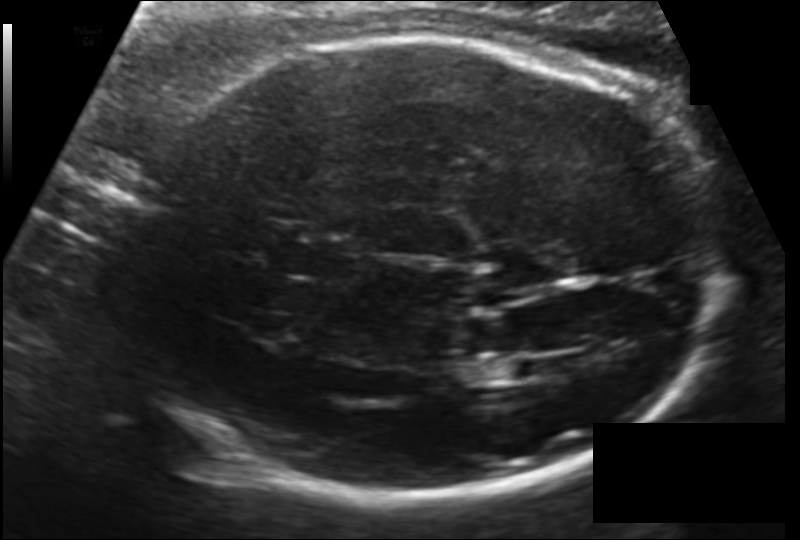
Fetal head ultrasound. Image width: 120.6 mm. Locate the fetal head.

Head: [122,38,723,501]